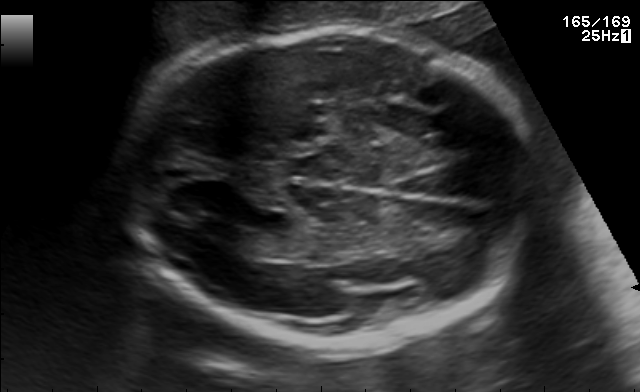
In this fetal brain, trans-ventricular plane, give bounding boxes for the head outline, cavum septum pellucidum (CSP), and lateral ventricle (LV), where visible.

Head: [114,23,547,350]